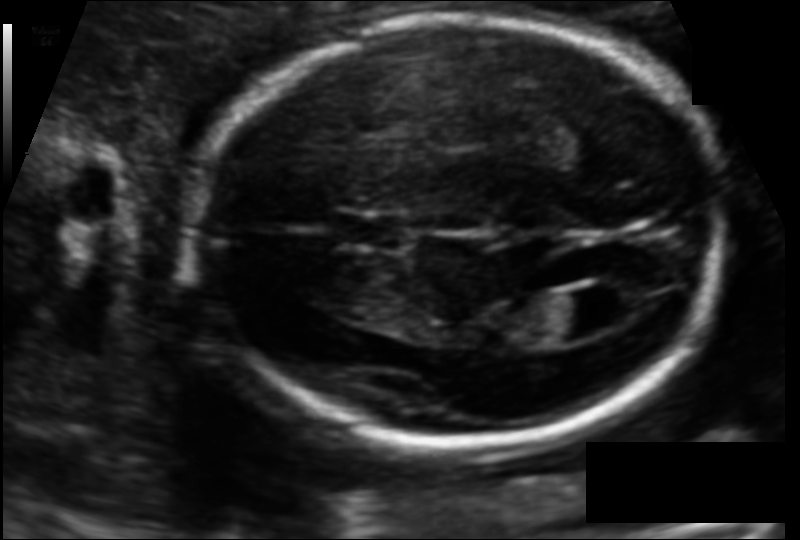
Fetal head ultrasound. Image width: 90.0 mm. Where is the fetal head?

Head bounding box: [195,16,718,446]